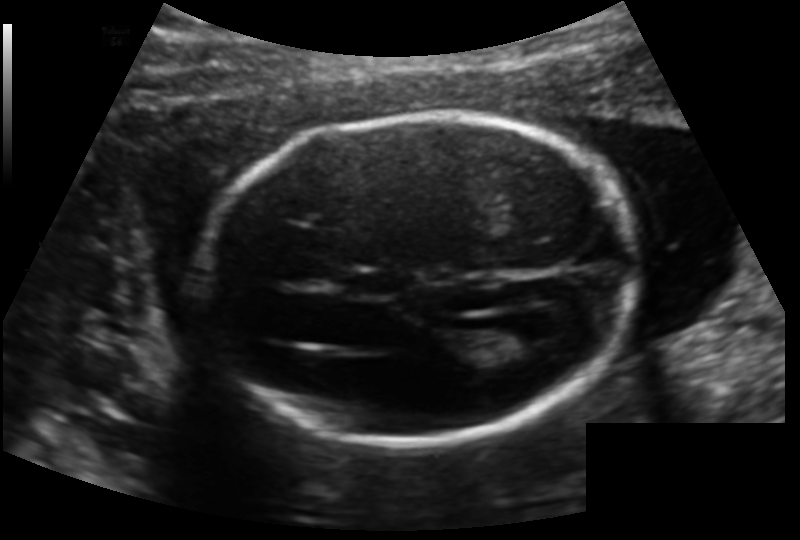
In this fetal head ultrasound, give the bounding box of the lateral ventricle. Image width: 112.1 mm.

[485,320,551,362]